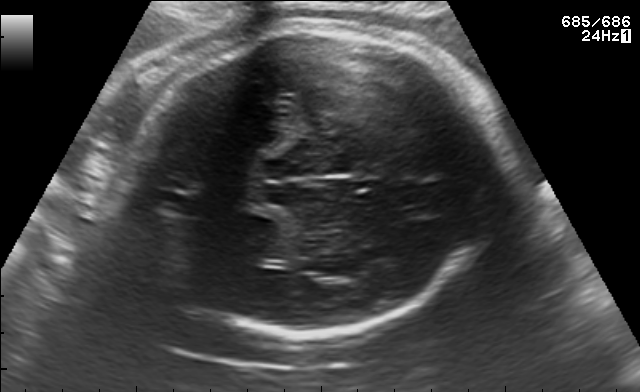
Fetal brain, trans-thalamic plane. Where is the fetal head?

Head bounding box: [128,24,501,334]